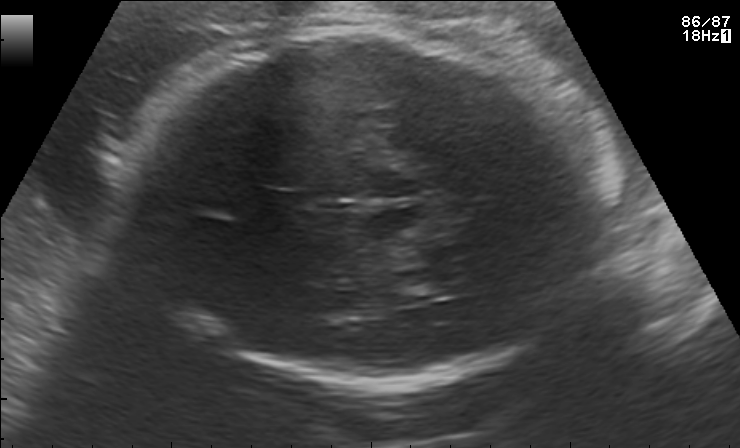
Identify the standard plane in this ultrasound image: fetal abdomen, fetal brain, fetal femur, fetal thorax, maternal cervix, or other. If it's fetal brain and one of the three standard brain planes (trans-thalamic, trans-cerebellum, trans-ventricular), name which.

Fetal brain (trans-thalamic plane)